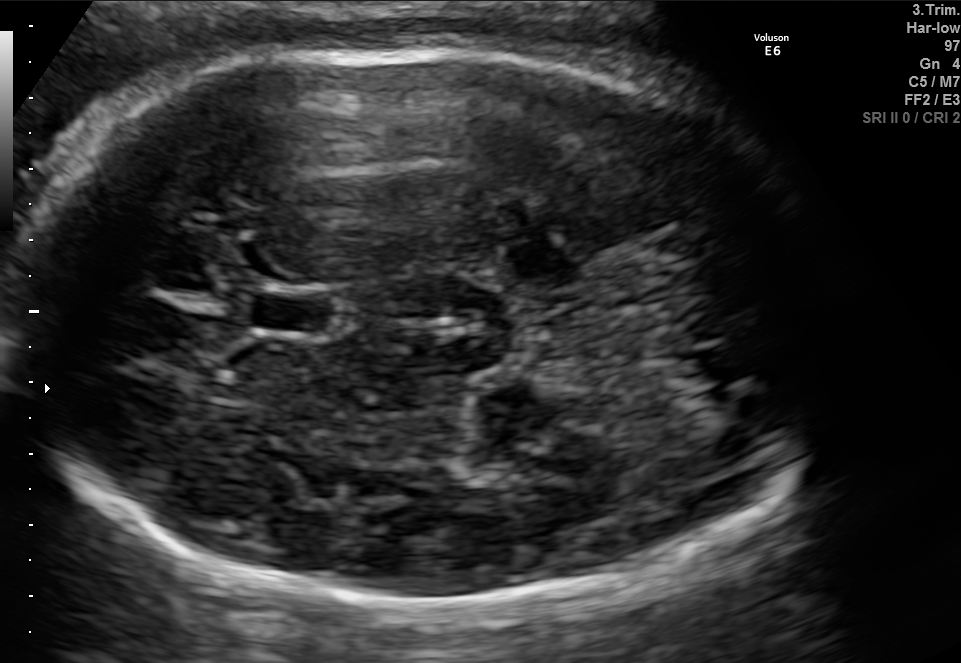
Fetal brain, trans-thalamic plane. Where is the fetal head?

Head bounding box: [7,48,830,605]